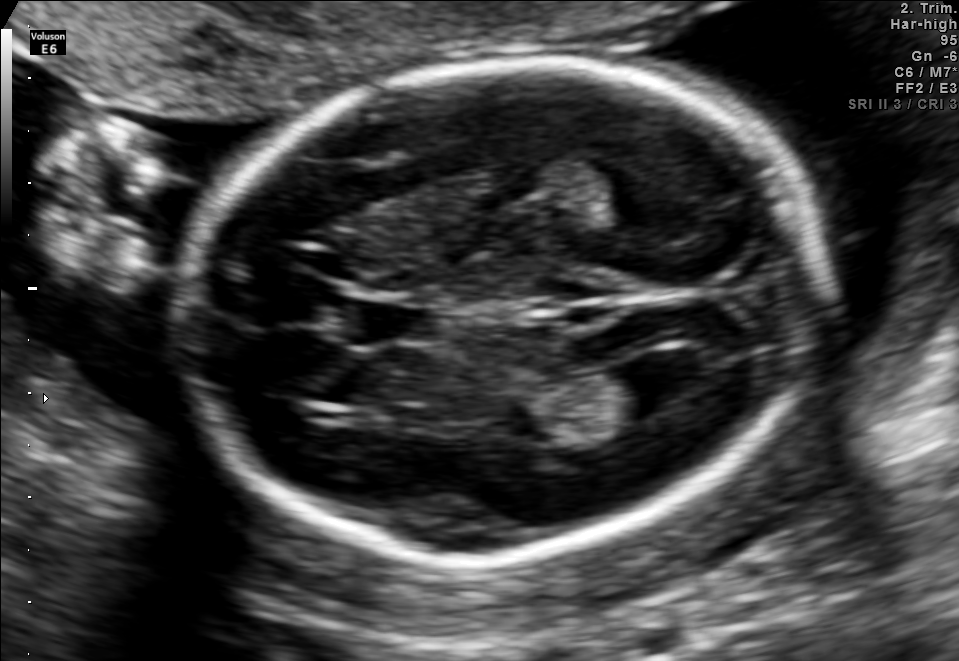
In this fetal brain, trans-ventricular plane, give the bounding box of the lateral ventricle.

[605,333,717,424]